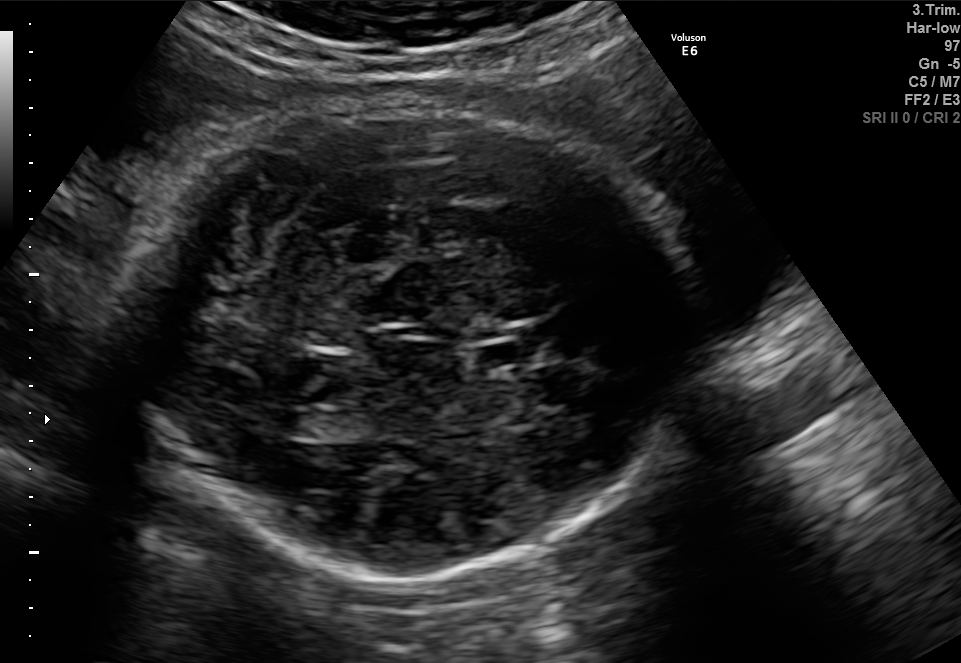
In this fetal brain, trans-ventricular plane, give the bounding box of the fetal head.

[127,101,701,582]